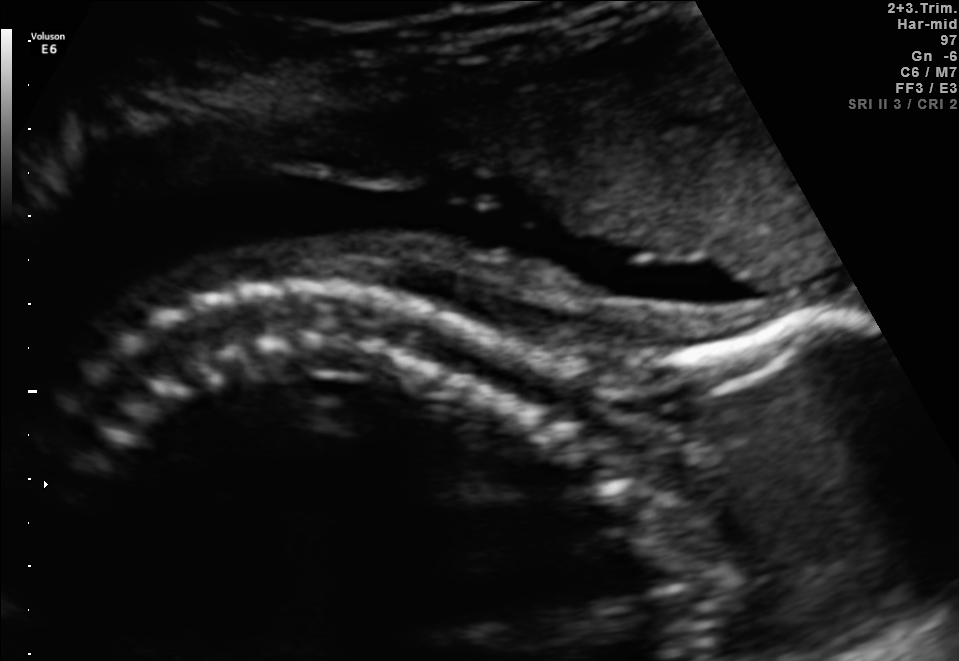
Classify this ultrasound image as one of these — fetal abdomen, fetal brain, fetal femur, fetal thorax, maternal cervix, or other. If it's fetal brain and one of the three standard brain planes (trans-thalamic, trans-cerebellum, trans-ventricular), name which.

Other